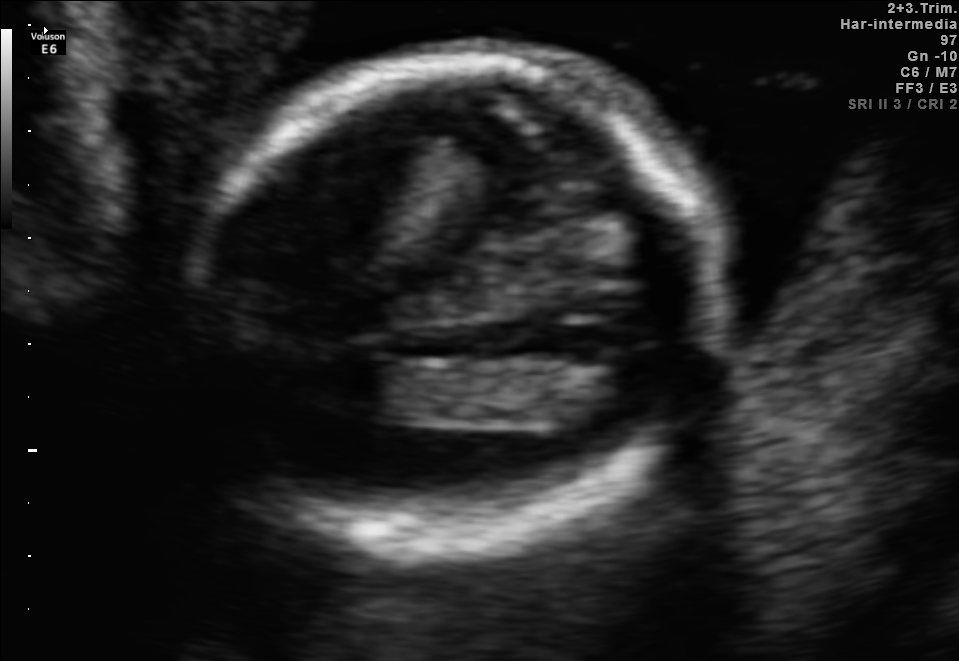
Fetal brain, trans-thalamic plane. Give [x1,y1,x2,y2] bounding boxes for each visible structure among: fetal head, CSP, LV.

Head: [181,57,720,538]